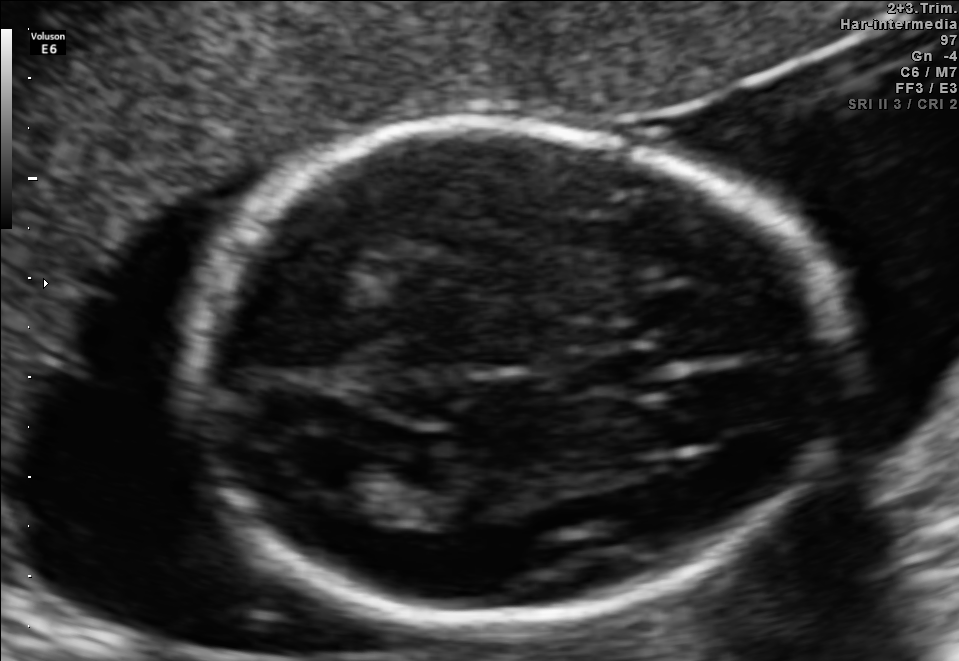
In this fetal brain, trans-ventricular plane, give bounding boxes for the head outline, cavum septum pellucidum (CSP), and lateral ventricle (LV), where visible.

Head: [167,111,852,630]
CSP: [557,354,641,390]
Lateral ventricle: [283,433,381,501]